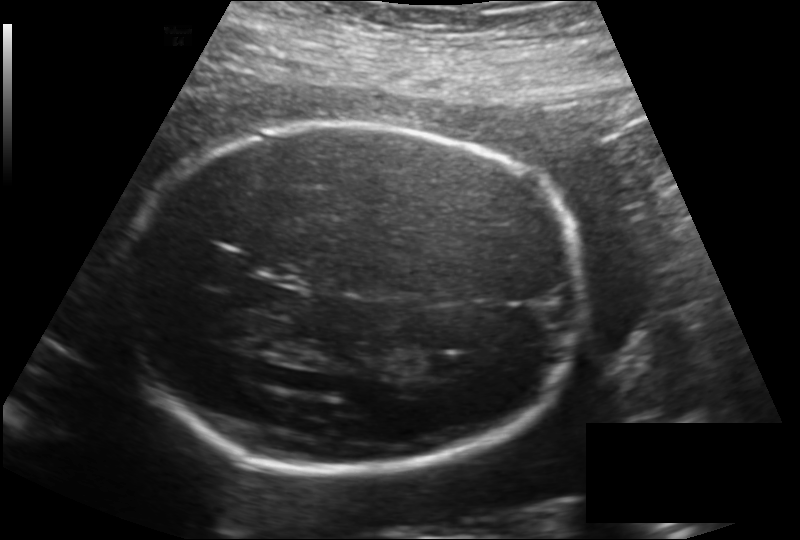
Fetal head ultrasound. Image width: 149.9 mm. Locate the fetal head and, if visible, the cavum septum pellucidum (CSP) and lateral ventricle (LV). Give bounding boxes as [x1,y1,x2,y2].

Head: [122,125,585,475]
CSP: [242,278,306,322]
Lateral ventricle: [426,353,472,379]